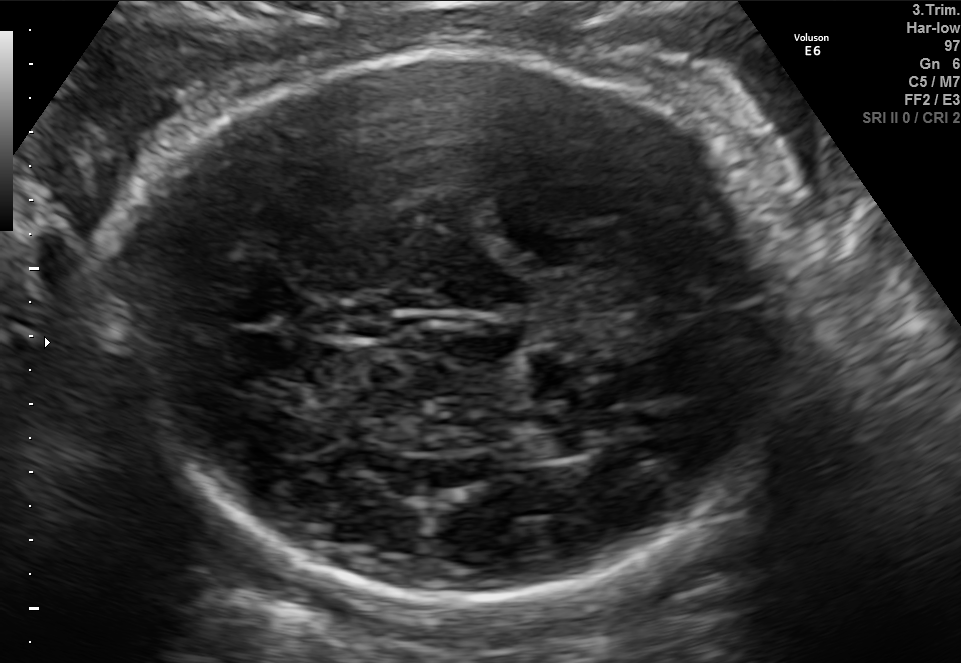
Fetal brain, trans-thalamic plane. Where is the lateral ventricle?

Lateral ventricle bounding box: [536,426,594,461]